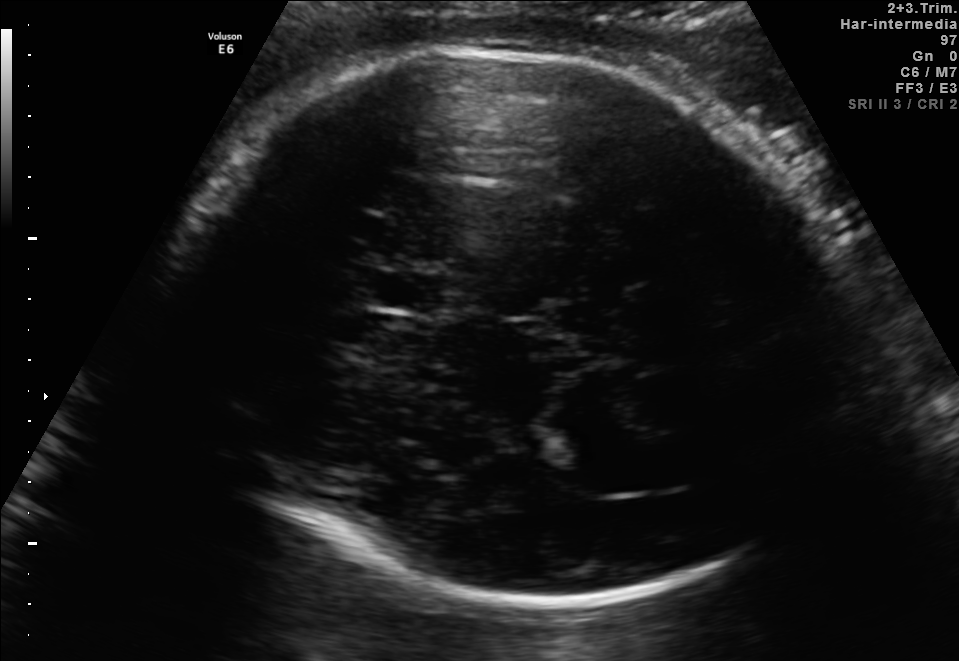
Fetal brain, trans-thalamic plane. Where is the cavum septum pellucidum?

CSP bounding box: [368,266,441,315]